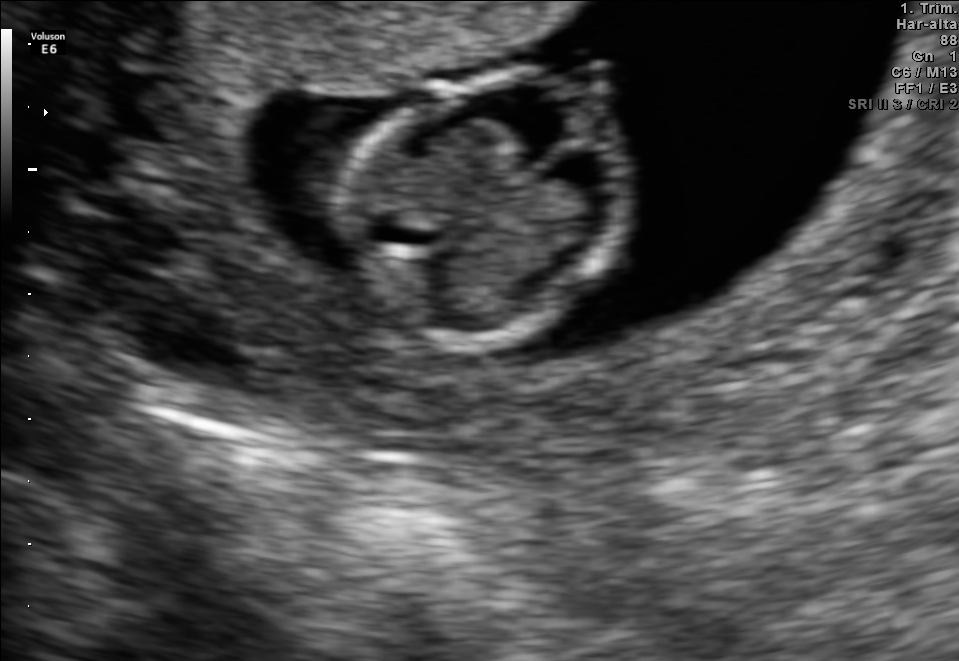
In this fetal brain, trans-thalamic plane, give the bounding box of the fetal head.

[347,70,638,341]